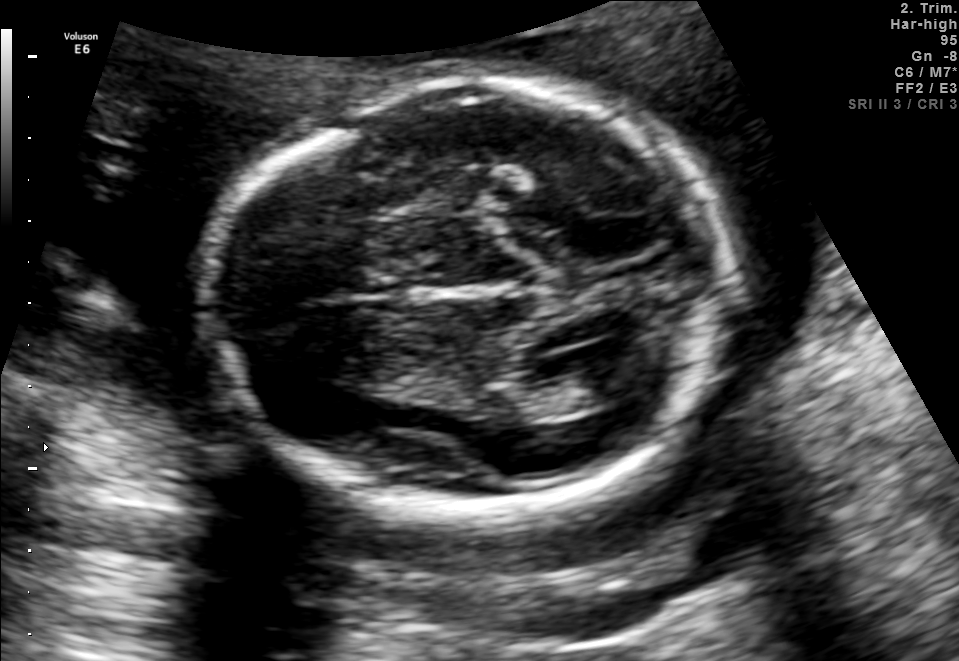
Fetal brain, trans-ventricular plane. Where is the lateral ventricle?

Lateral ventricle bounding box: [582,356,651,408]